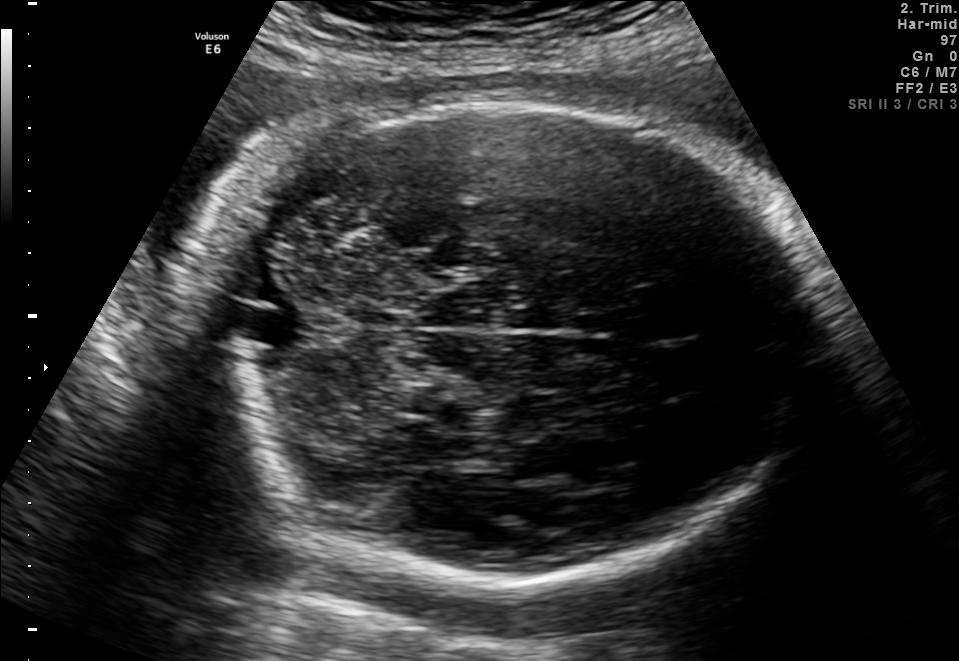
In this fetal brain, trans-cerebellum plane, give the bounding box of the fetal head.

[179,99,816,576]